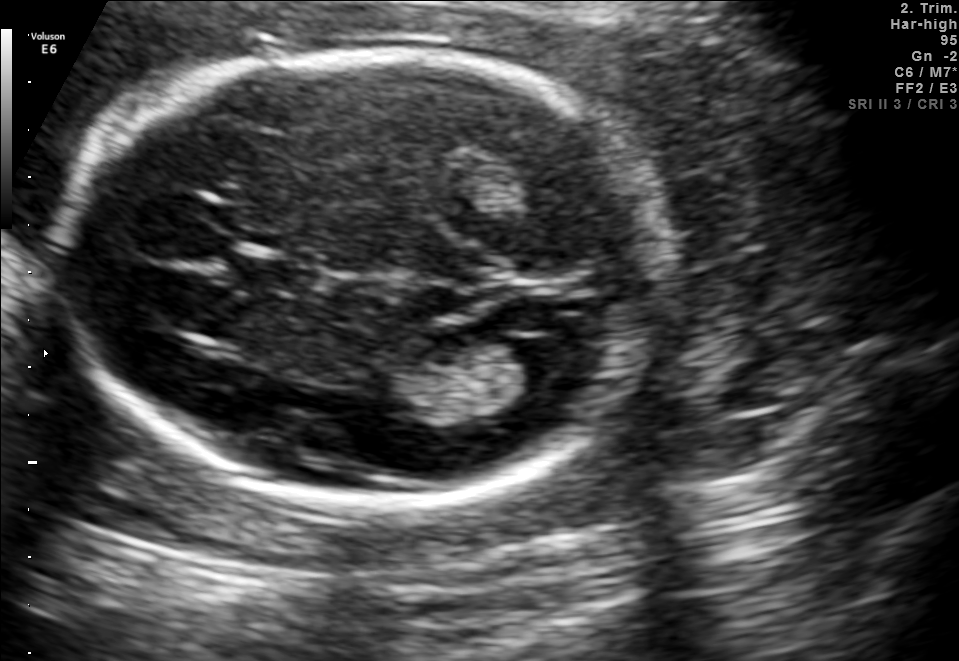
In this fetal brain, trans-ventricular plane, give the bounding box of the lateral ventricle.

[508,336,585,383]